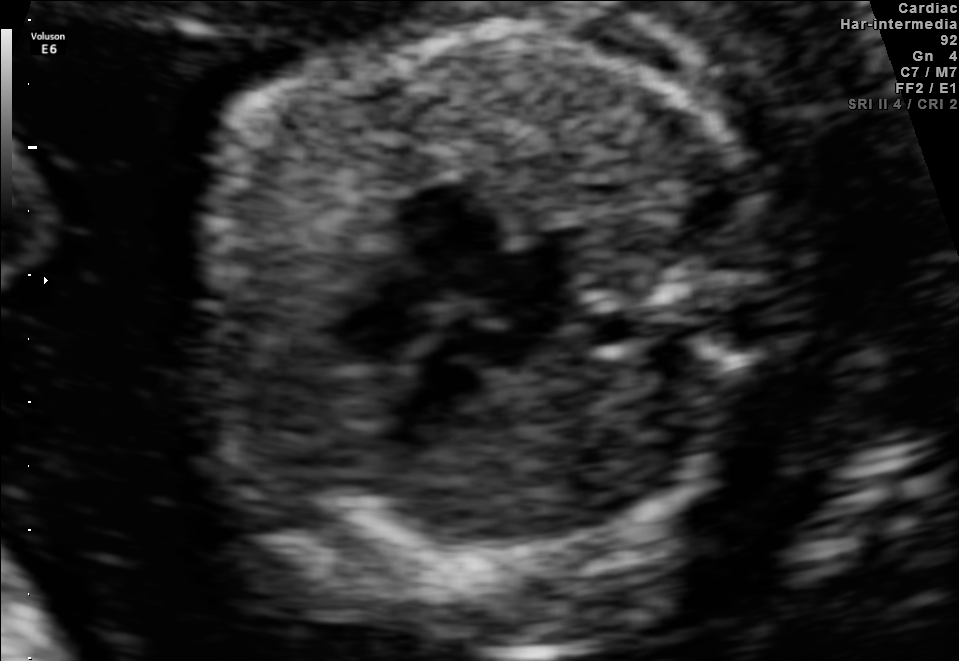
This is a 2D ultrasound frame. Does it show fetal abdomen, fetal brain, fetal femur, fetal thorax, maternal cervix, or other? If it's fetal brain and one of the three standard brain planes (trans-thalamic, trans-cerebellum, trans-ventricular), name which.

Fetal thorax